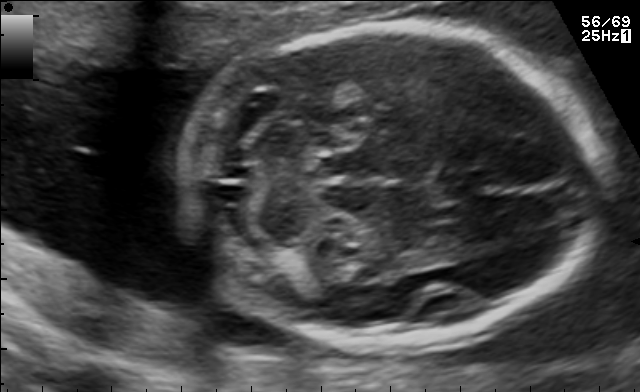
Classify this ultrasound image as one of these — fetal abdomen, fetal brain, fetal femur, fetal thorax, maternal cervix, or other. If it's fetal brain and one of the three standard brain planes (trans-thalamic, trans-cerebellum, trans-ventricular), name which.

Fetal brain (trans-cerebellum plane)